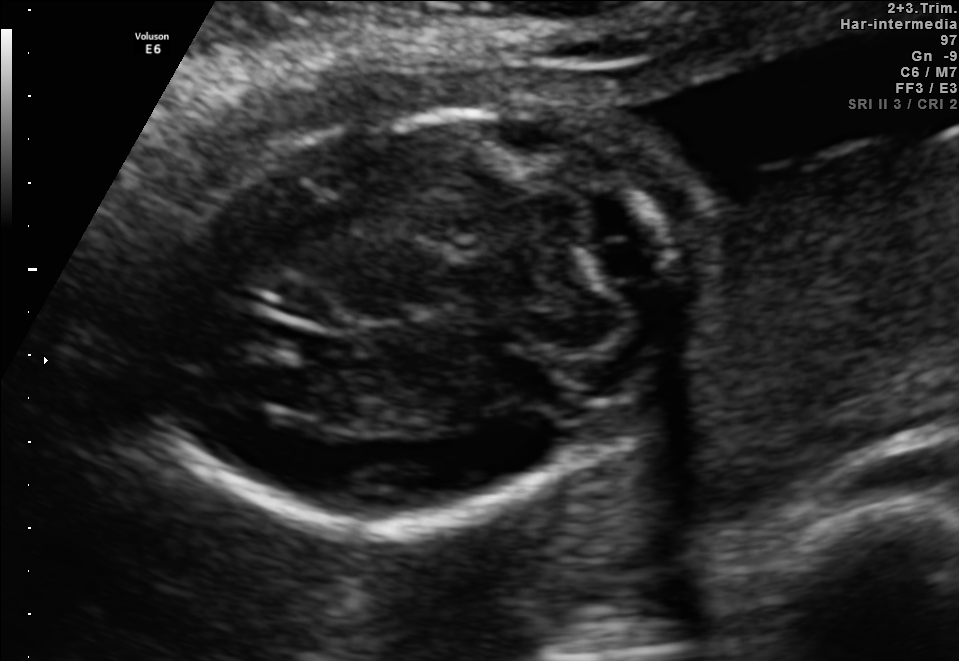
Fetal brain, trans-cerebellum plane. Where is the fetal head?

Head bounding box: [158,105,717,520]